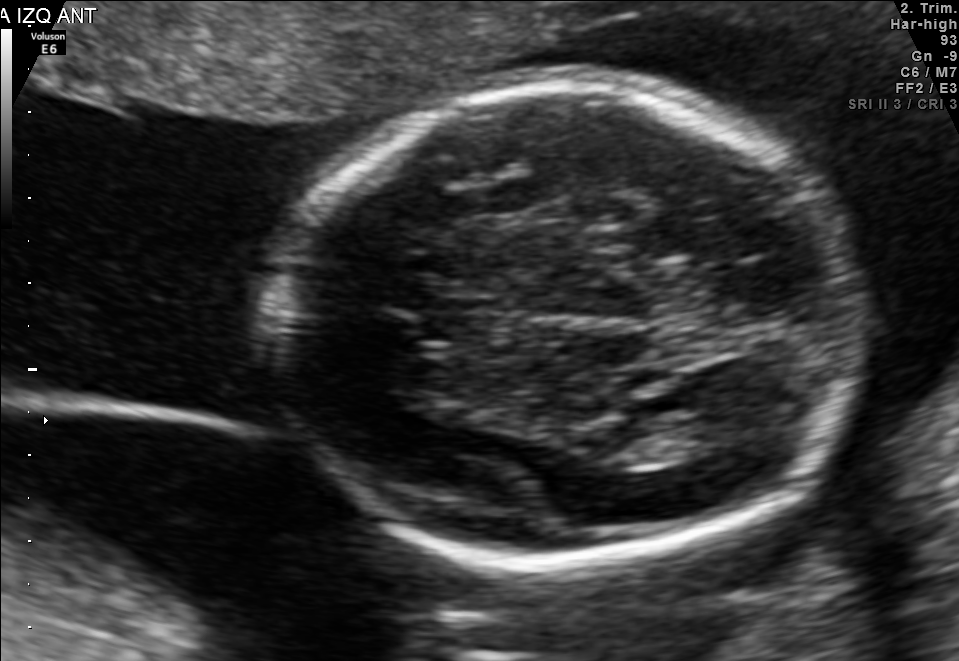
This is a 2D ultrasound frame. Does it show fetal abdomen, fetal brain, fetal femur, fetal thorax, maternal cervix, or other? If it's fetal brain and one of the three standard brain planes (trans-thalamic, trans-cerebellum, trans-ventricular), name which.

Fetal brain (trans-thalamic plane)